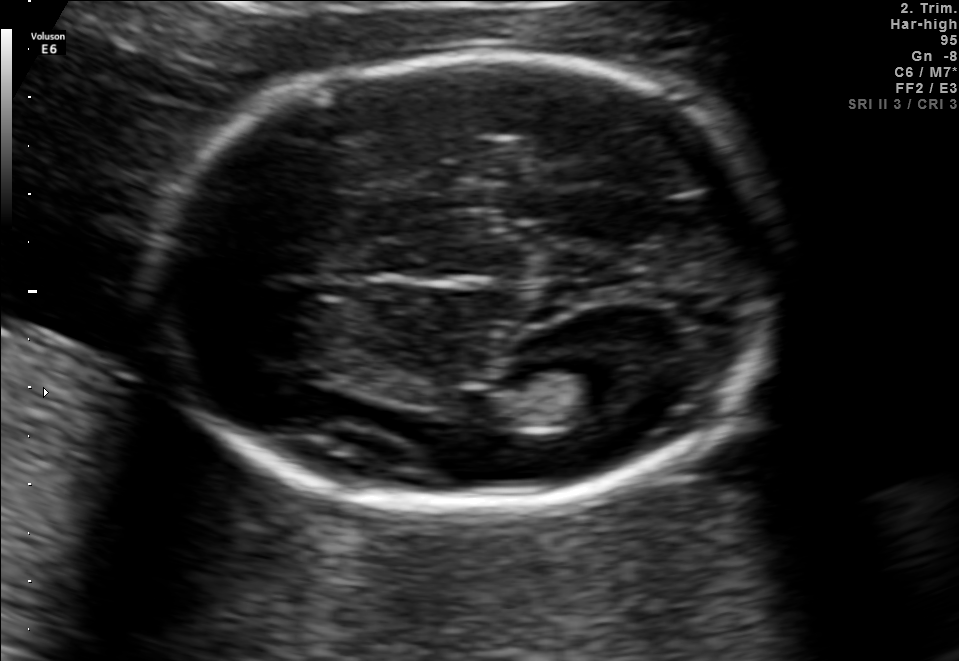
Identify the standard plane in this ultrasound image: fetal abdomen, fetal brain, fetal femur, fetal thorax, maternal cervix, or other. If it's fetal brain and one of the three standard brain planes (trans-thalamic, trans-cerebellum, trans-ventricular), name which.

Fetal brain (trans-thalamic plane)